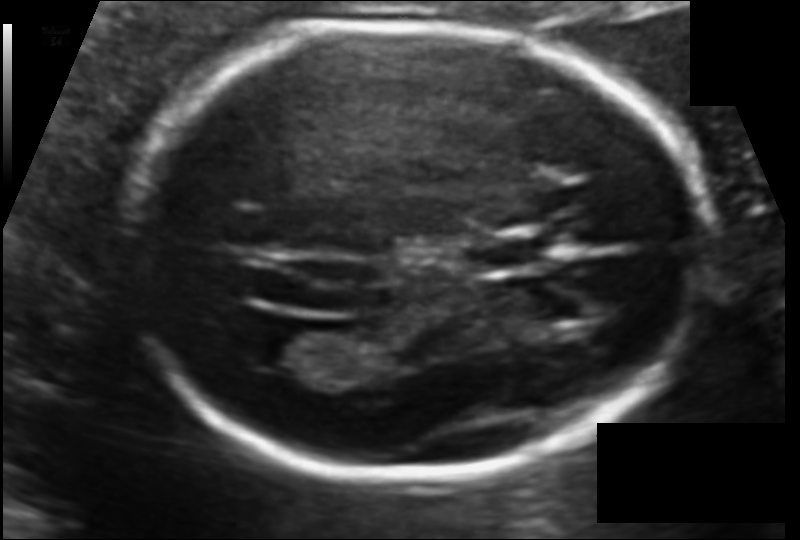
In this fetal head ultrasound, give the bounding box of the lateral ventricle. Image width: 85.6 mm.

[249,328,325,371]